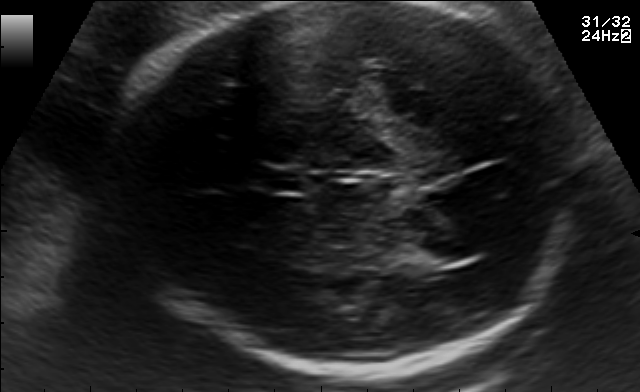
Fetal brain, trans-thalamic plane. Give [x1,y1,x2,y2] bounding boxes for each visible structure among: fetal head, CSP, LV.

Head: [118,2,593,375]
CSP: [267,168,307,192]
Lateral ventricle: [409,227,485,275]